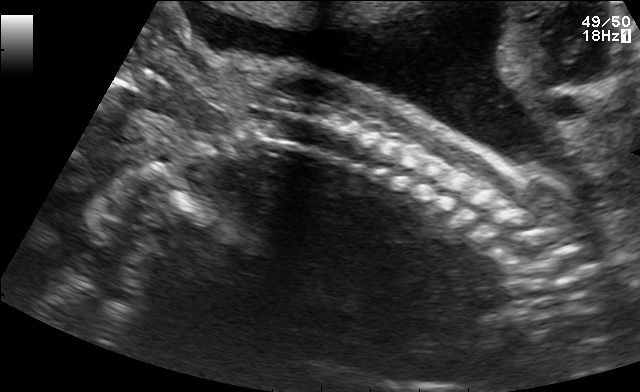
Identify the standard plane in this ultrasound image: fetal abdomen, fetal brain, fetal femur, fetal thorax, maternal cervix, or other. If it's fetal brain and one of the three standard brain planes (trans-thalamic, trans-cerebellum, trans-ventricular), name which.

Other